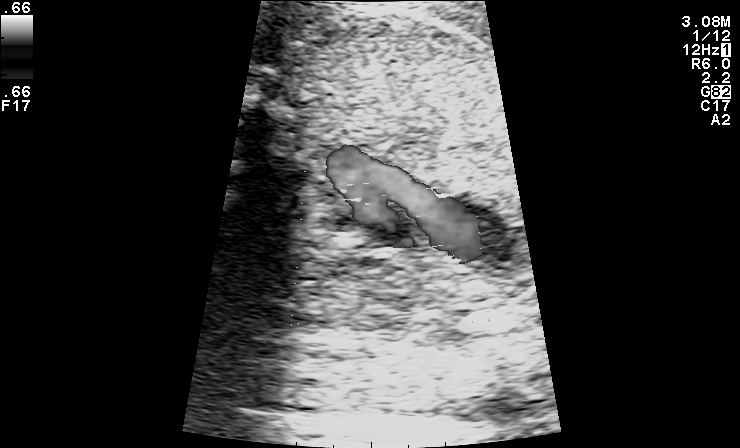
Classify this ultrasound image as one of these — fetal abdomen, fetal brain, fetal femur, fetal thorax, maternal cervix, or other. If it's fetal brain and one of the three standard brain planes (trans-thalamic, trans-cerebellum, trans-ventricular), name which.

Other